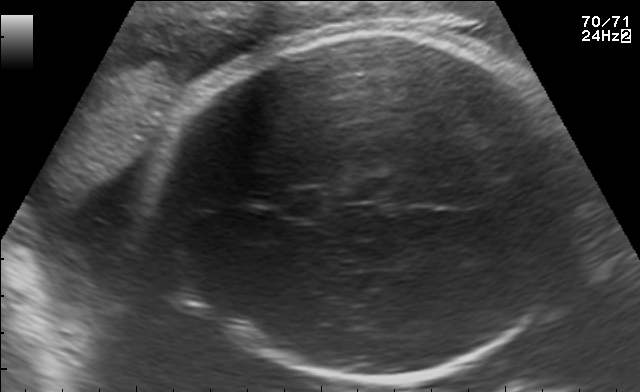
Fetal brain, trans-thalamic plane. Where is the cavum septum pellucidum?

CSP bounding box: [275,188,325,219]